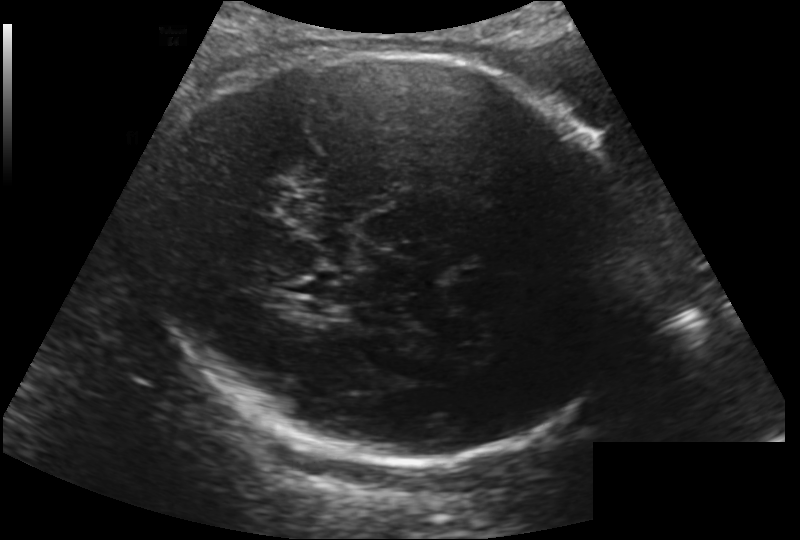
In this fetal head ultrasound, give the bounding box of the fetal head. Image width: 160.1 mm.

[152,51,638,464]